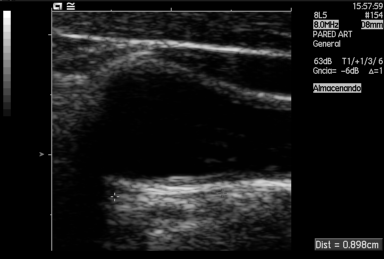
Identify the standard plane in this ultrasound image: fetal abdomen, fetal brain, fetal femur, fetal thorax, maternal cervix, or other. If it's fetal brain and one of the three standard brain planes (trans-thalamic, trans-cerebellum, trans-ventricular), name which.

Other